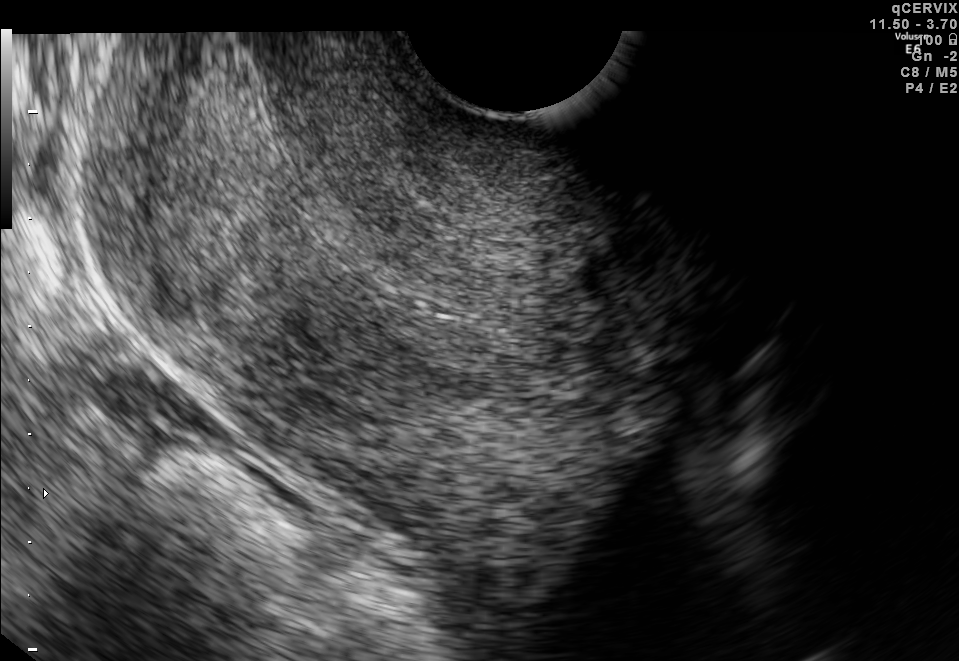
Classify this ultrasound image as one of these — fetal abdomen, fetal brain, fetal femur, fetal thorax, maternal cervix, or other. If it's fetal brain and one of the three standard brain planes (trans-thalamic, trans-cerebellum, trans-ventricular), name which.

Maternal cervix